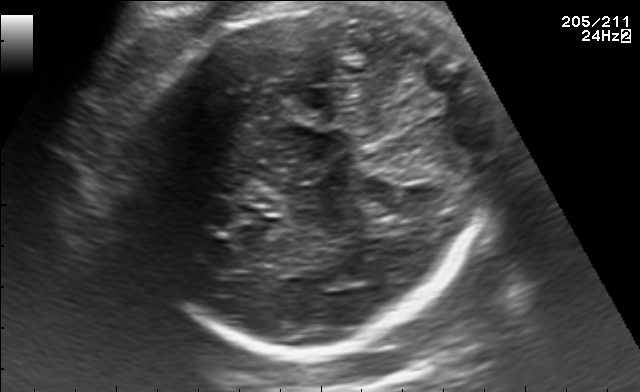
In this fetal brain, trans-thalamic plane, give the bounding box of the fetal head.

[126,7,491,351]